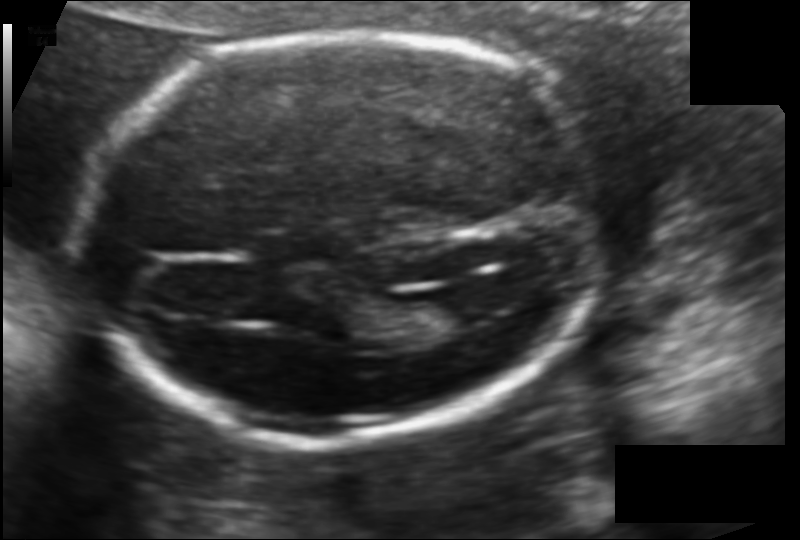
In this fetal head ultrasound, give the bounding box of the fetal head. Image width: 94.7 mm.

[80,29,601,440]